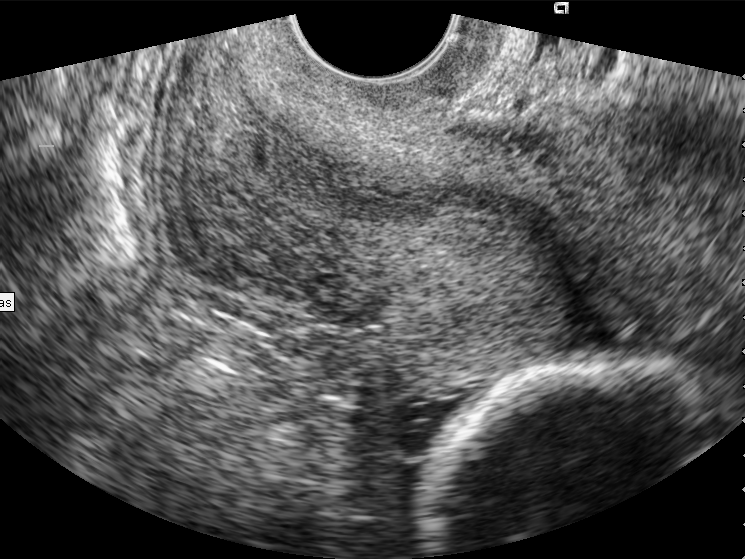
Which standard ultrasound plane is shown: fetal abdomen, fetal brain, fetal femur, fetal thorax, maternal cervix, or other? If it's fetal brain and one of the three standard brain planes (trans-thalamic, trans-cerebellum, trans-ventricular), name which.

Maternal cervix